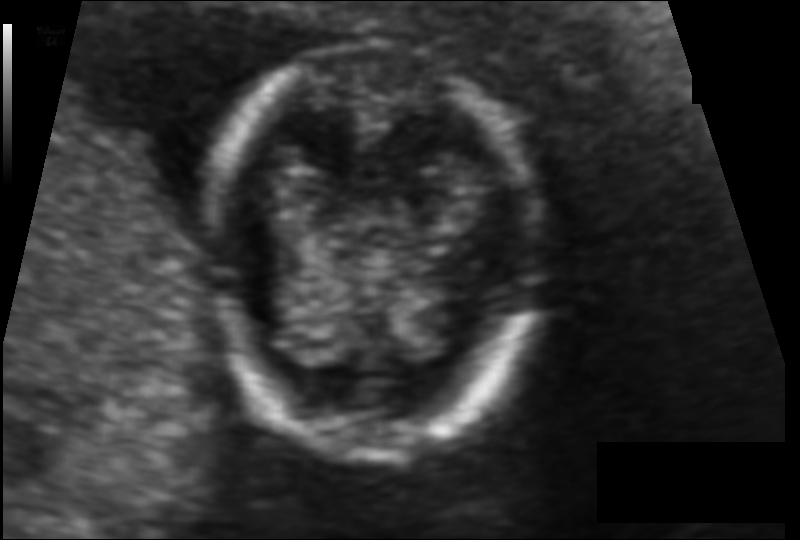
In this fetal head ultrasound, give bounding boxes for the head outline, cavum septum pellucidum (CSP), and lateral ventricle (LV), where visible. Image width: 63.9 mm.

Head: [212,46,535,460]